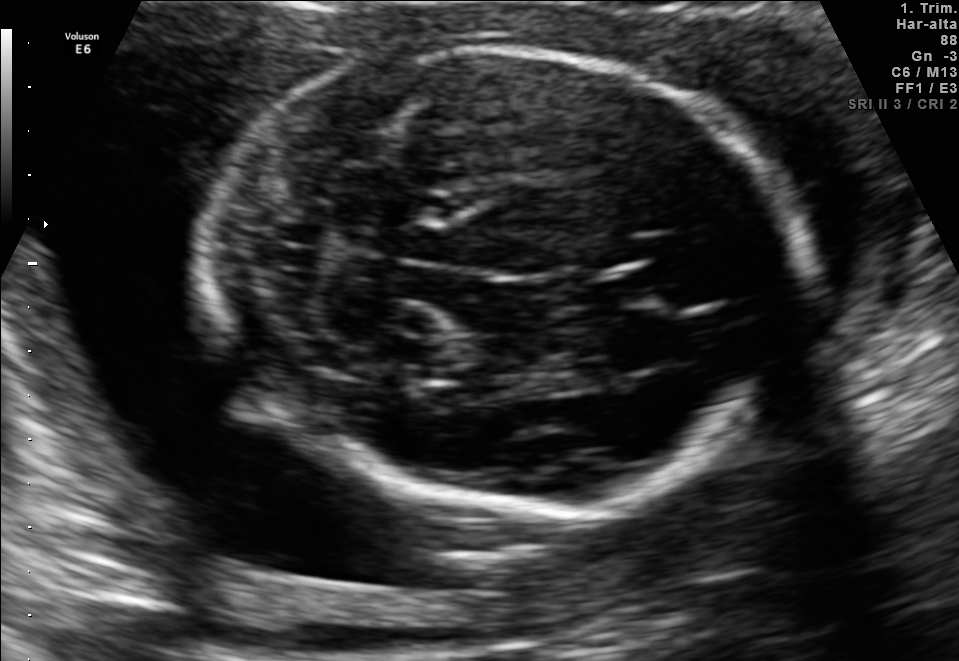
In this fetal brain, trans-cerebellum plane, give the bounding box of the cavum septum pellucidum.

[587,262,666,312]